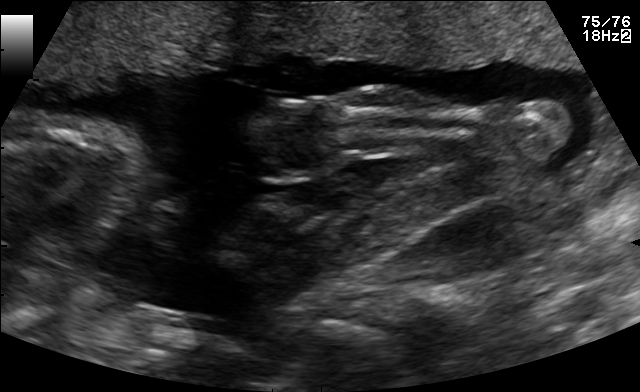
Which standard ultrasound plane is shown: fetal abdomen, fetal brain, fetal femur, fetal thorax, maternal cervix, or other? If it's fetal brain and one of the three standard brain planes (trans-thalamic, trans-cerebellum, trans-ventricular), name which.

Other